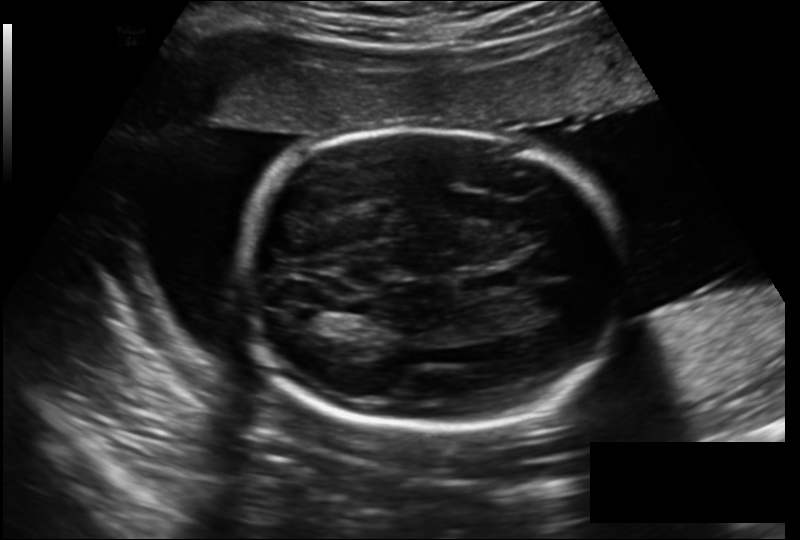
In this fetal head ultrasound, give the bounding box of the cavum septum pellucidum. Image width: 164.7 mm.

[458,270,513,295]